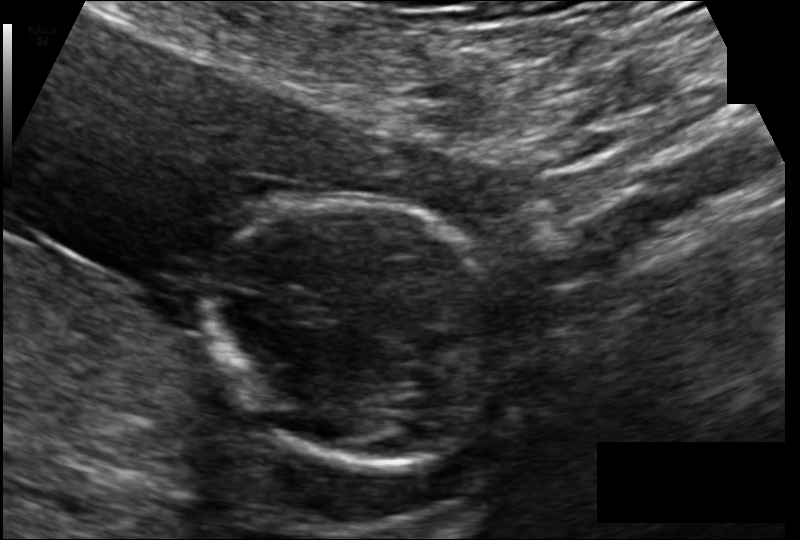
Measure the fetal head circumference shown in this ultrasound image. Image width: 81.2 mm.

Head circumference: 92.4 mm.